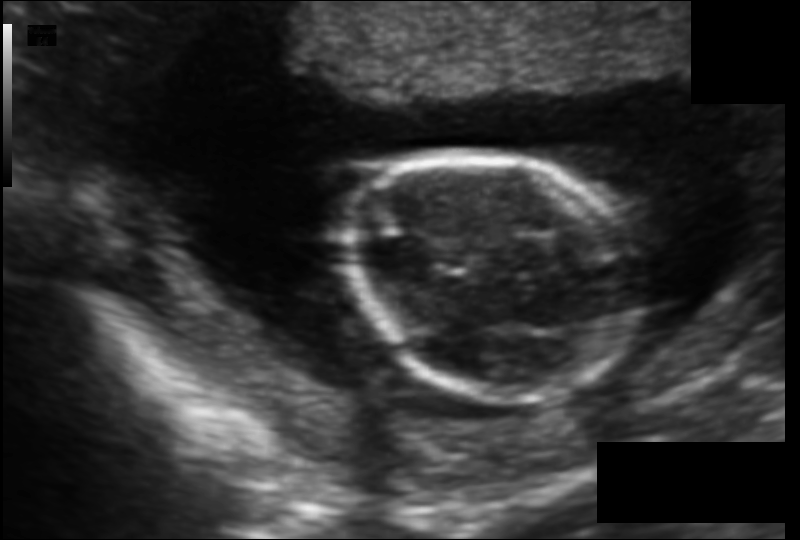
What is the fetal head circumference? Image width is 92.1 mm.

99.4 mm